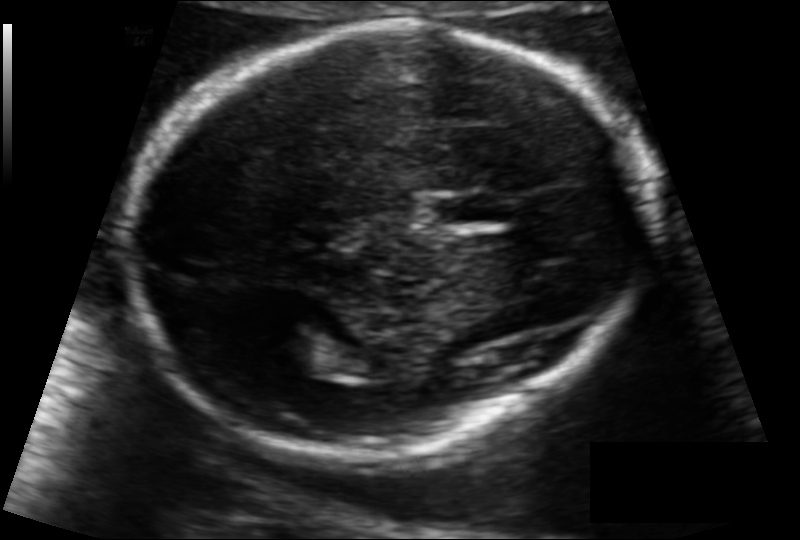
Fetal head ultrasound. Image width: 88.7 mm. Locate the fetal head.

Head: [125,22,647,453]